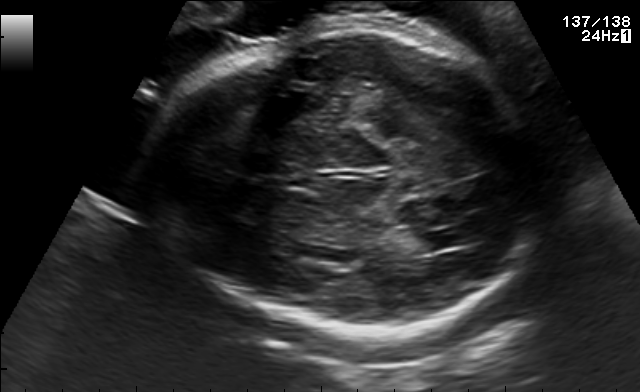
Fetal brain, trans-thalamic plane. Where is the fetal head?

Head bounding box: [145,26,555,333]